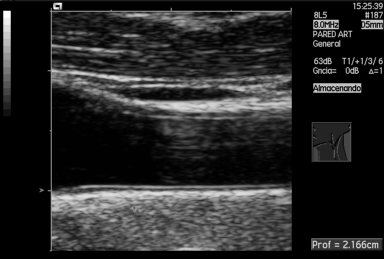
This is a 2D ultrasound frame. Does it show fetal abdomen, fetal brain, fetal femur, fetal thorax, maternal cervix, or other? If it's fetal brain and one of the three standard brain planes (trans-thalamic, trans-cerebellum, trans-ventricular), name which.

Other